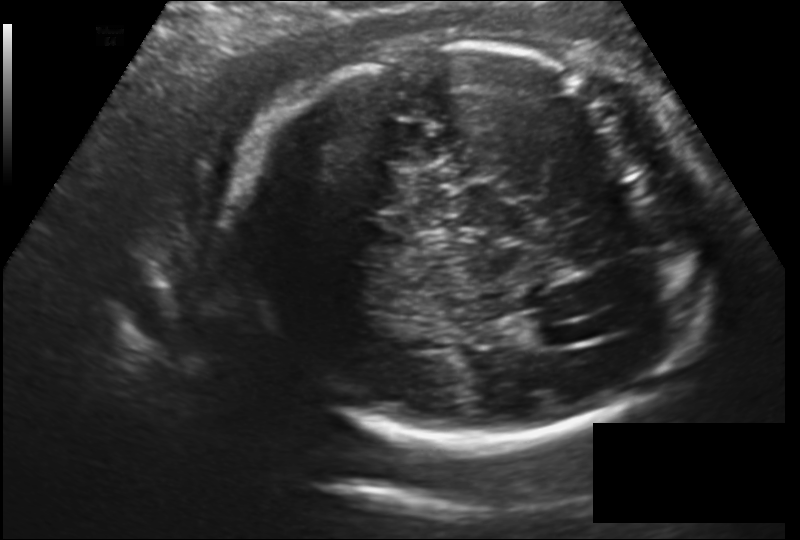
In this fetal head ultrasound, give the bounding box of the fetal head. Image width: 142.0 mm.

[234,43,712,444]